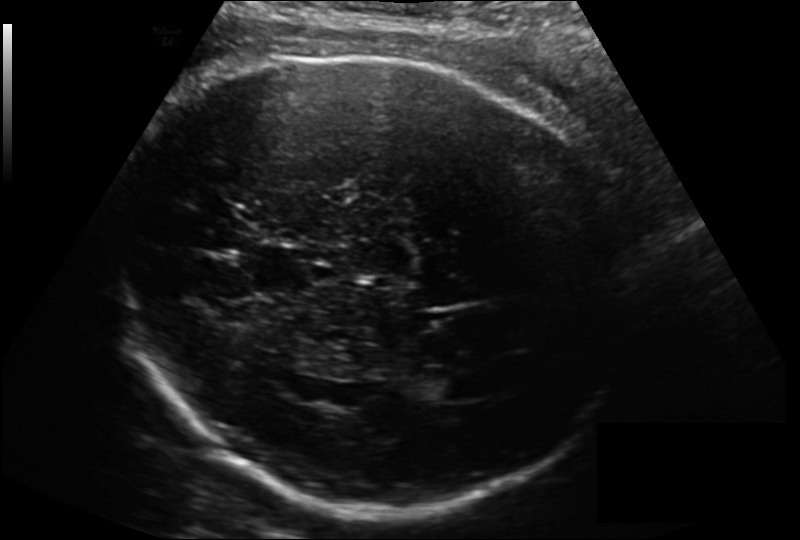
Fetal head ultrasound. Image width: 159.6 mm. Give [x1,y1,x2,y2] bounding boxes for each visible structure among: fetal head, CSP, LV.

Head: [113,55,635,507]
Lateral ventricle: [423,376,475,401]